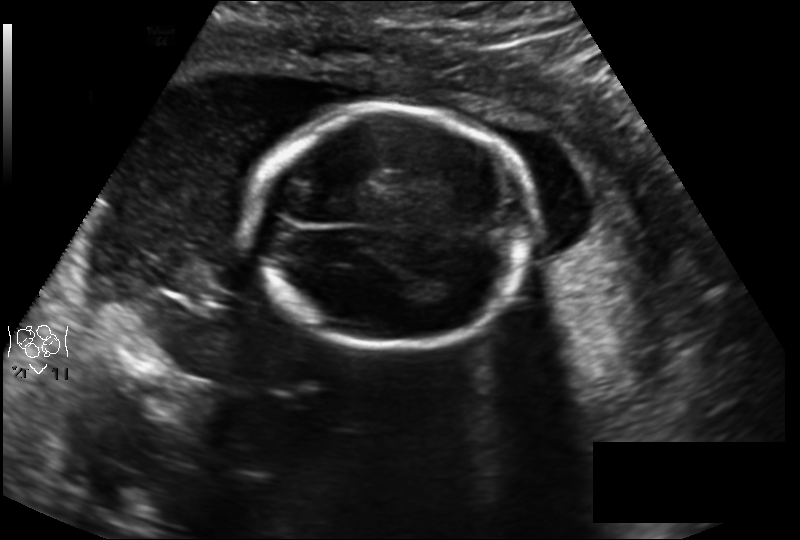
In this fetal head ultrasound, give bounding boxes for the head outline, cavum septum pellucidum (CSP), and lateral ventricle (LV), where visible. Image width: 155.0 mm.

Head: [253,105,532,350]